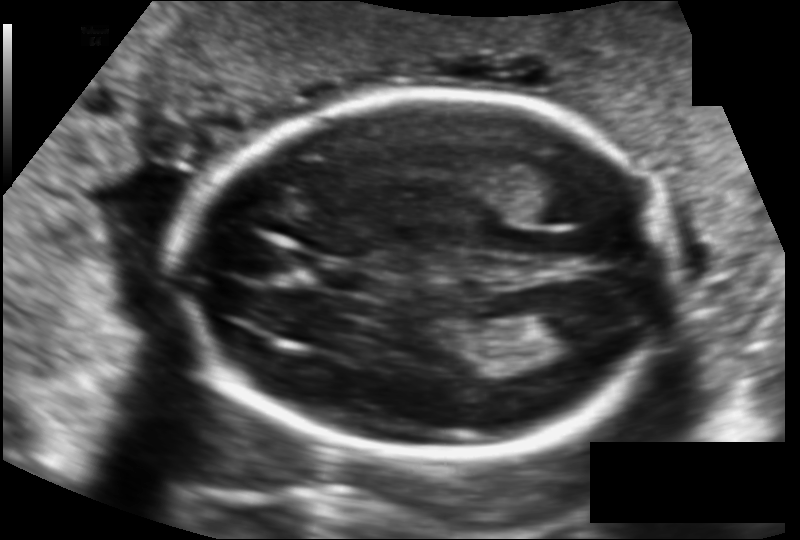
Measure the fetal head circumference shown in this ultrasound image. Image width: 98.9 mm.

Head circumference: 174.0 mm.